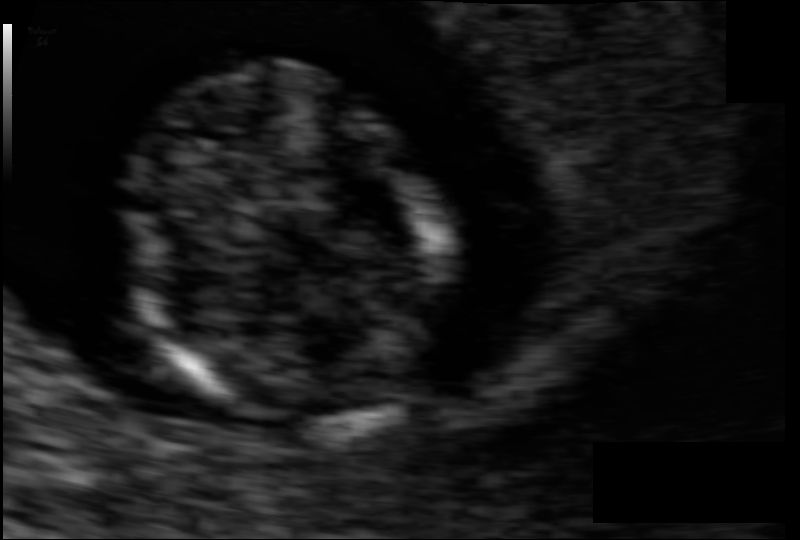
In this fetal head ultrasound, give the bounding box of the fetal head. Image width: 51.3 mm.

[123,75,450,429]